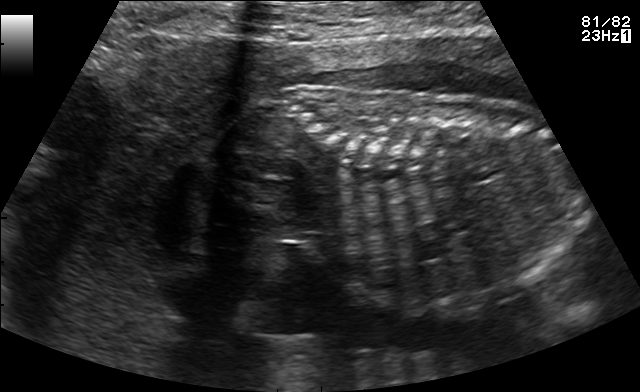
Classify this ultrasound image as one of these — fetal abdomen, fetal brain, fetal femur, fetal thorax, maternal cervix, or other. If it's fetal brain and one of the three standard brain planes (trans-thalamic, trans-cerebellum, trans-ventricular), name which.

Other